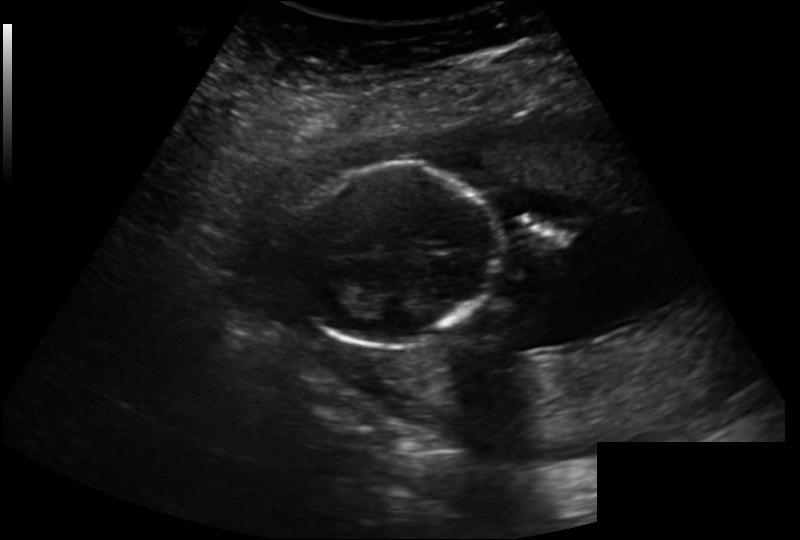
From this fetal ultrasound, estimate the head circumference (image width 161.6 mm).

Head circumference: 134.0 mm.